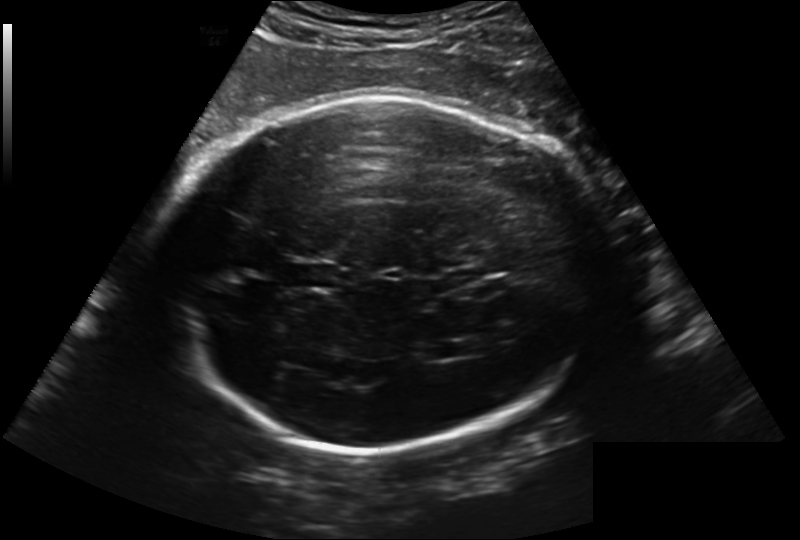
From this fetal ultrasound, estimate the head circumference (image width 192.7 mm).

Head circumference: 301.3 mm.